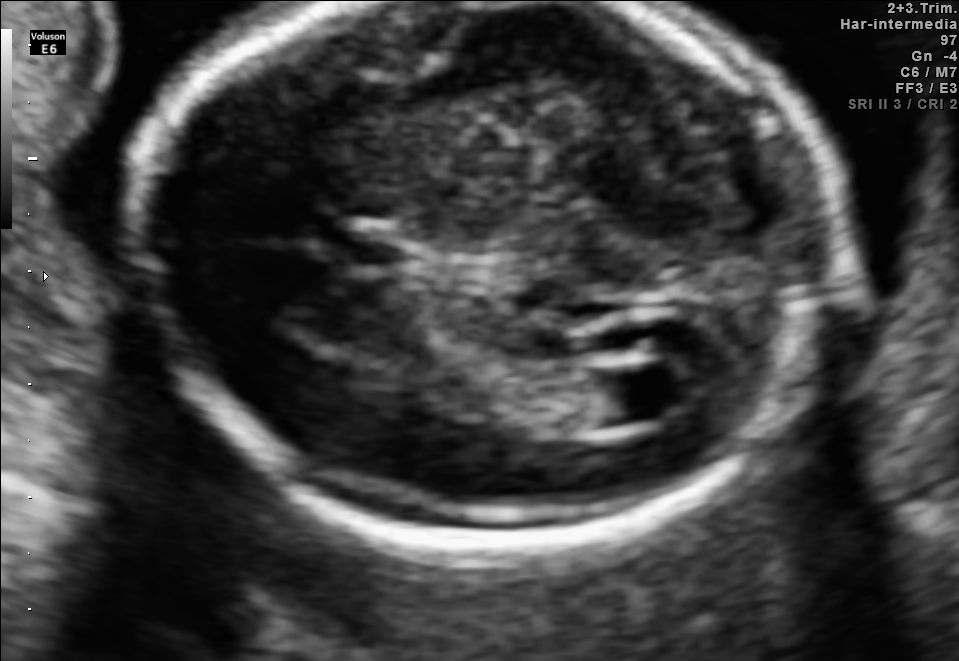
Fetal brain, trans-ventricular plane. Locate the cavum septum pellucidum.

CSP: [349,237,407,269]